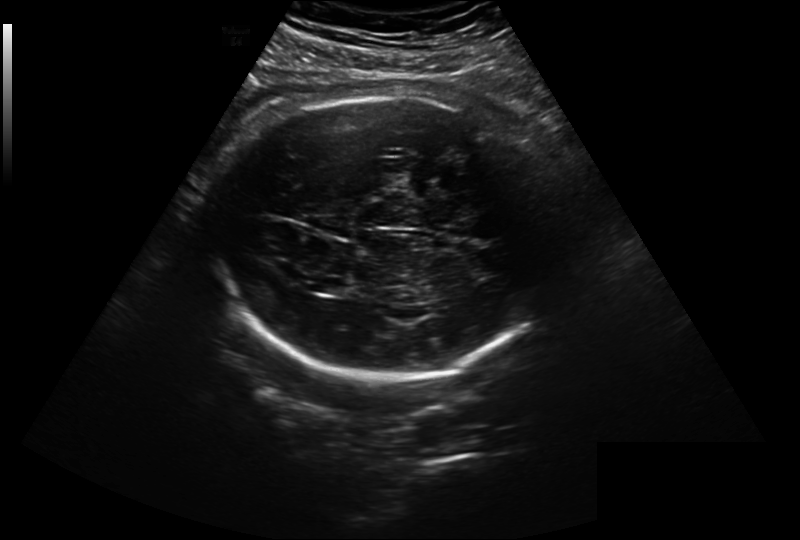
Fetal head ultrasound. Image width: 239.2 mm. Give [x1,y1,x2,y2] bounding boxes for each visible structure among: fetal head, CSP, LV.

Head: [217,95,553,383]
Lateral ventricle: [314,276,352,296]